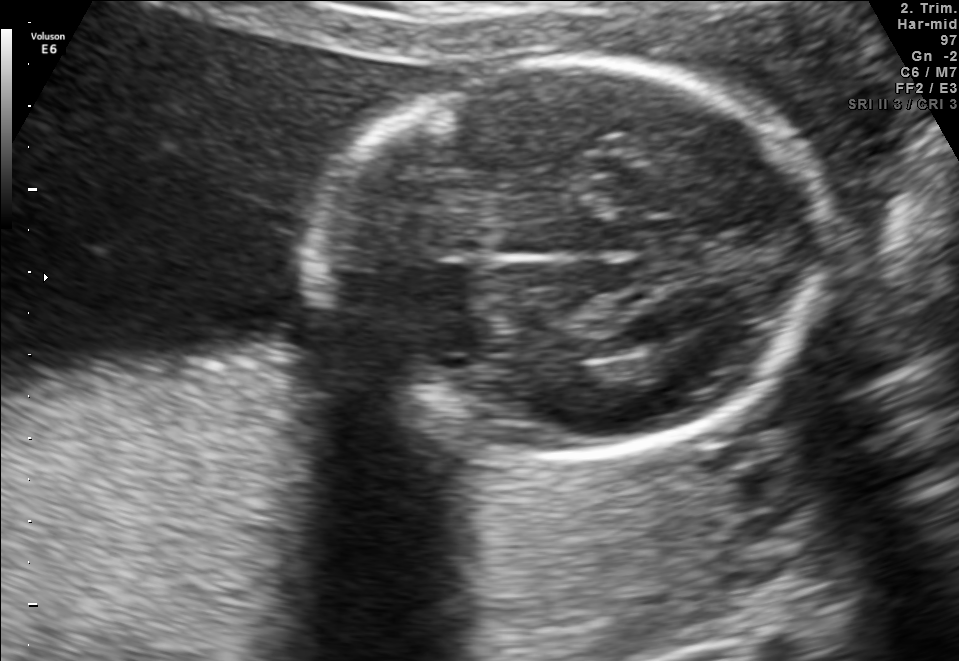
Fetal brain, trans-thalamic plane. Where is the fetal head?

Head bounding box: [302,59,843,460]